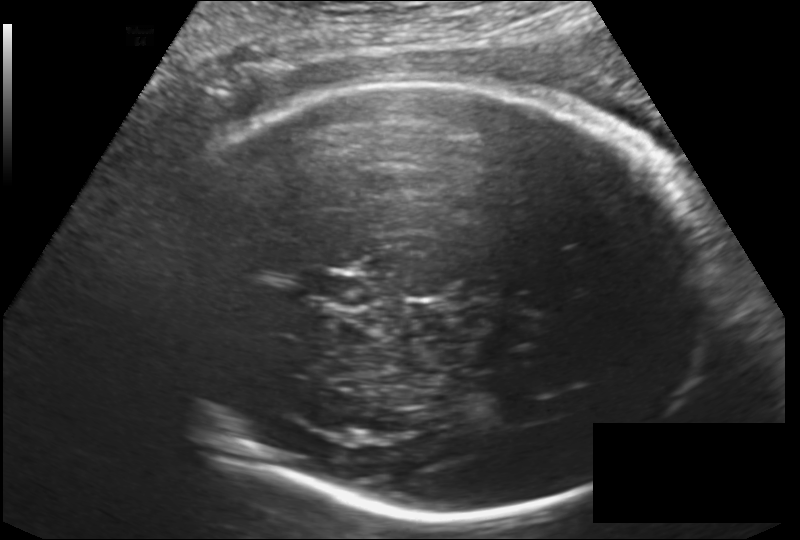
Fetal head ultrasound. Image width: 145.9 mm. Locate the fetal head and, if visible, the cavum septum pellucidum (CSP) and lateral ventricle (LV). Give bounding boxes as [x1,y1,x2,y2].

Head: [156,80,702,519]
CSP: [304,265,374,312]